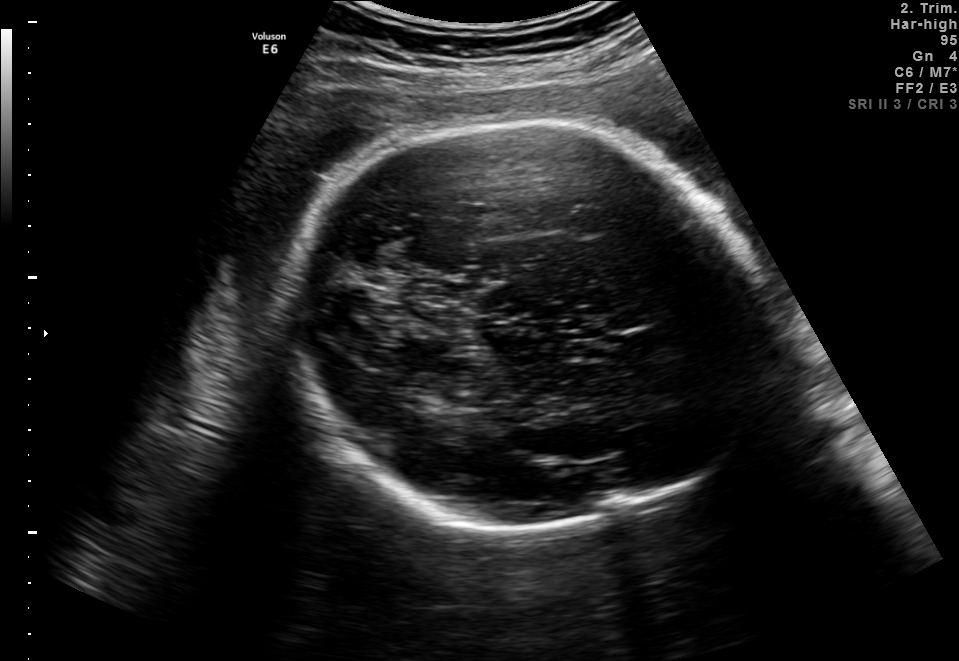
Classify this ultrasound image as one of these — fetal abdomen, fetal brain, fetal femur, fetal thorax, maternal cervix, or other. If it's fetal brain and one of the three standard brain planes (trans-thalamic, trans-cerebellum, trans-ventricular), name which.

Fetal brain (trans-thalamic plane)